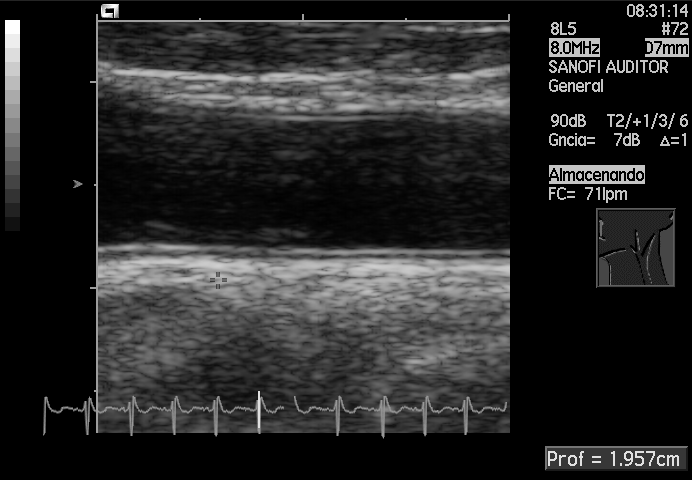
Identify the standard plane in this ultrasound image: fetal abdomen, fetal brain, fetal femur, fetal thorax, maternal cervix, or other. If it's fetal brain and one of the three standard brain planes (trans-thalamic, trans-cerebellum, trans-ventricular), name which.

Other